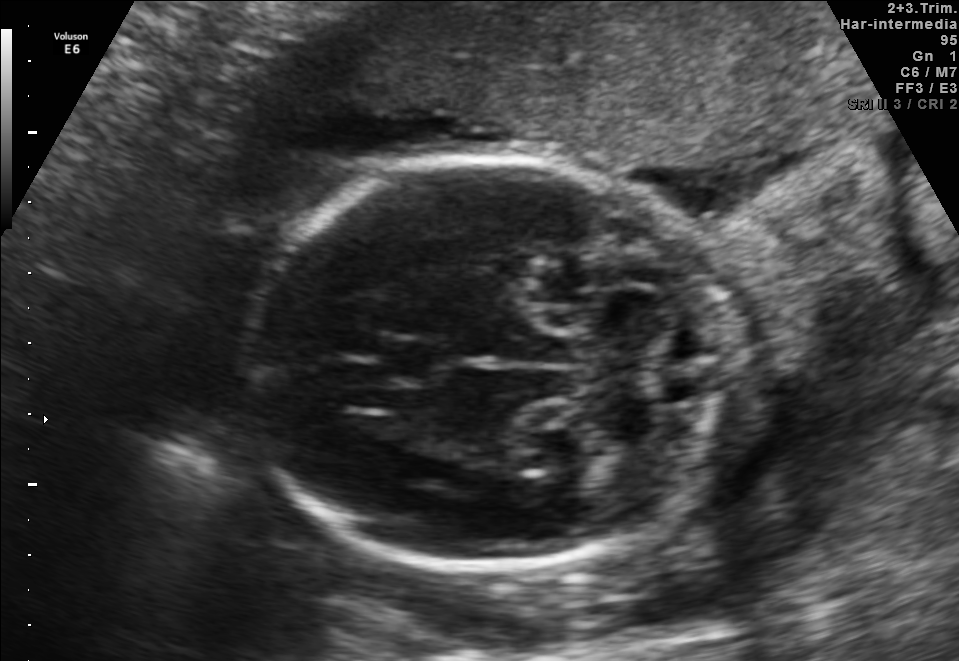
Fetal brain, trans-cerebellum plane. Locate the fetal head.

Head: [246,157,721,568]